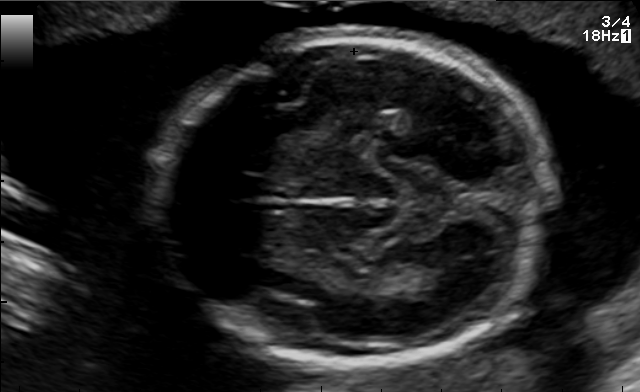
Fetal brain, trans-thalamic plane. Give [x1,y1,x2,y2] bounding boxes for each visible structure among: fetal head, CSP, LV.

Head: [155,37,545,365]